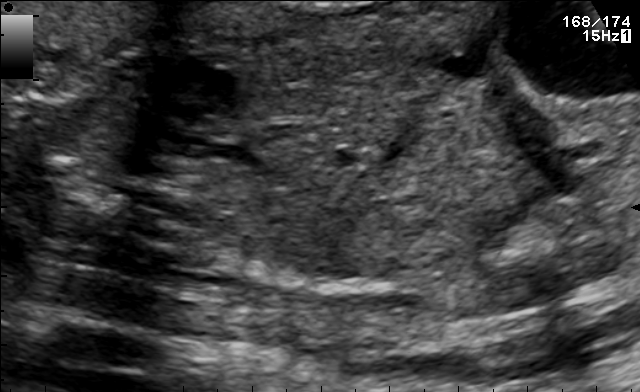
Identify the standard plane in this ultrasound image: fetal abdomen, fetal brain, fetal femur, fetal thorax, maternal cervix, or other. If it's fetal brain and one of the three standard brain planes (trans-thalamic, trans-cerebellum, trans-ventricular), name which.

Other